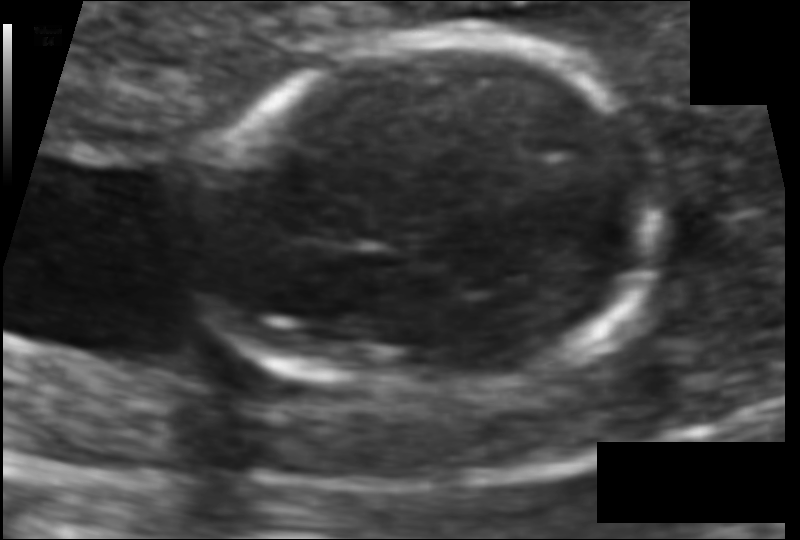
In this fetal head ultrasound, give the bounding box of the fetal head. Image width: 62.9 mm.

[190,33,657,404]